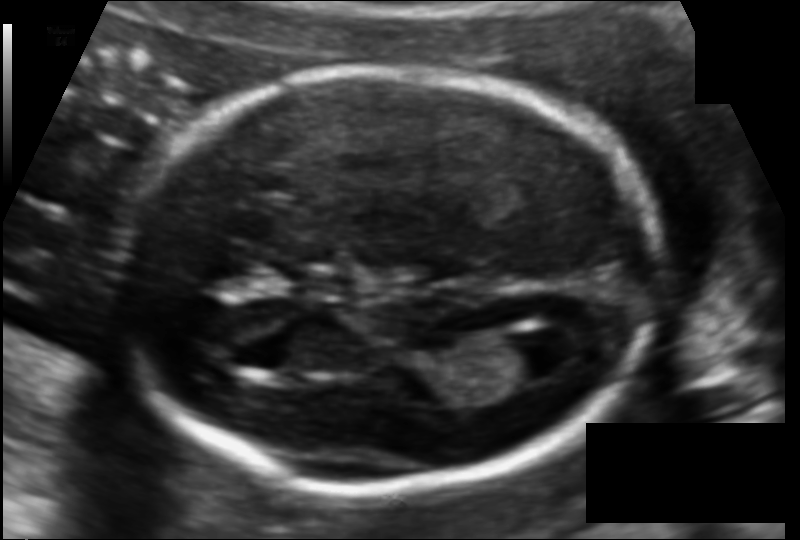
Measure the fetal head circumference shown in this ultrasound image. Image width: 85.9 mm.

Head circumference: 165.3 mm.